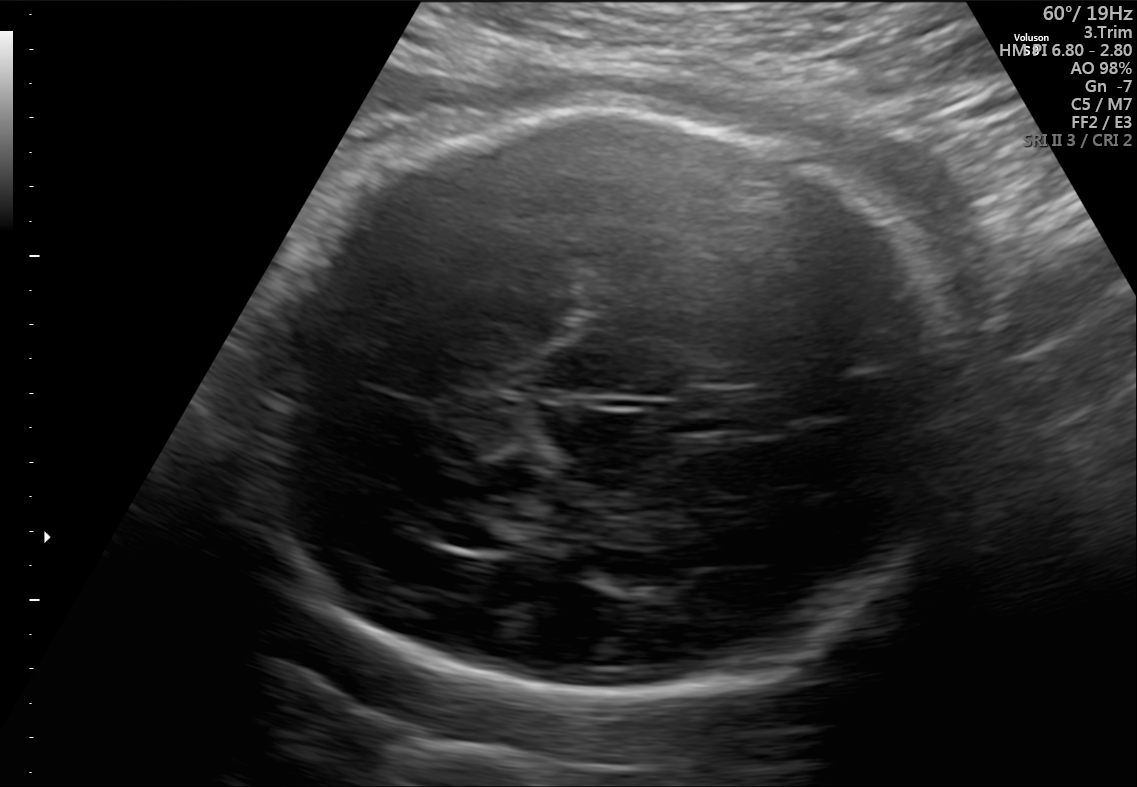
Fetal brain, trans-thalamic plane. Locate the cavum septum pellucidum.

CSP: [680,390,757,434]